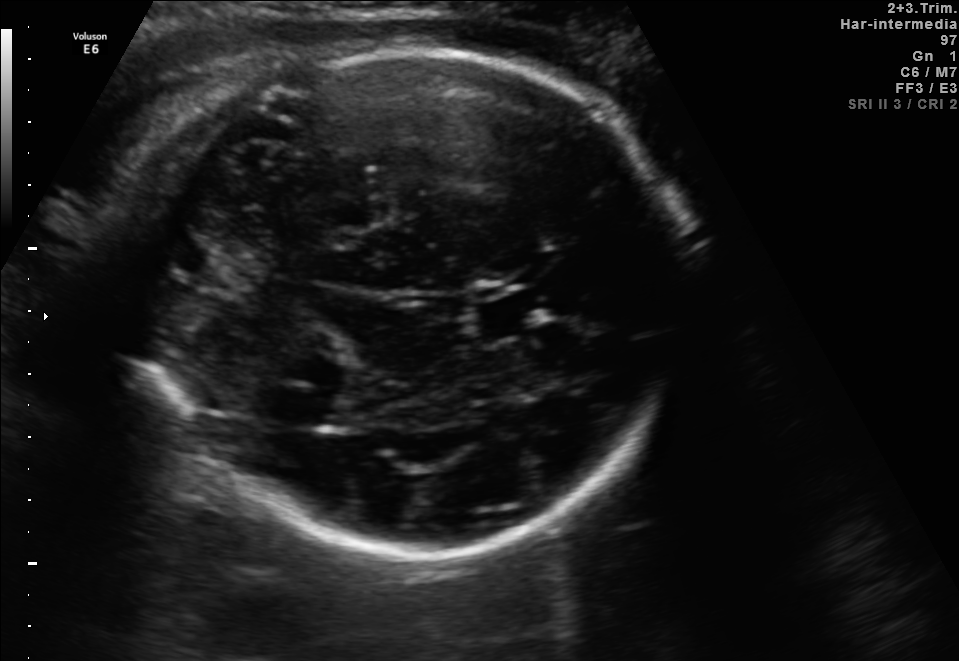
Fetal brain, trans-thalamic plane. Locate the fetal head and, if visible, the cavum septum pellucidum (CSP) and lateral ventricle (LV). Give bounding boxes as [x1,y1,x2,y2].

Head: [139,46,678,563]
CSP: [474,289,546,342]
Lateral ventricle: [269,391,340,424]